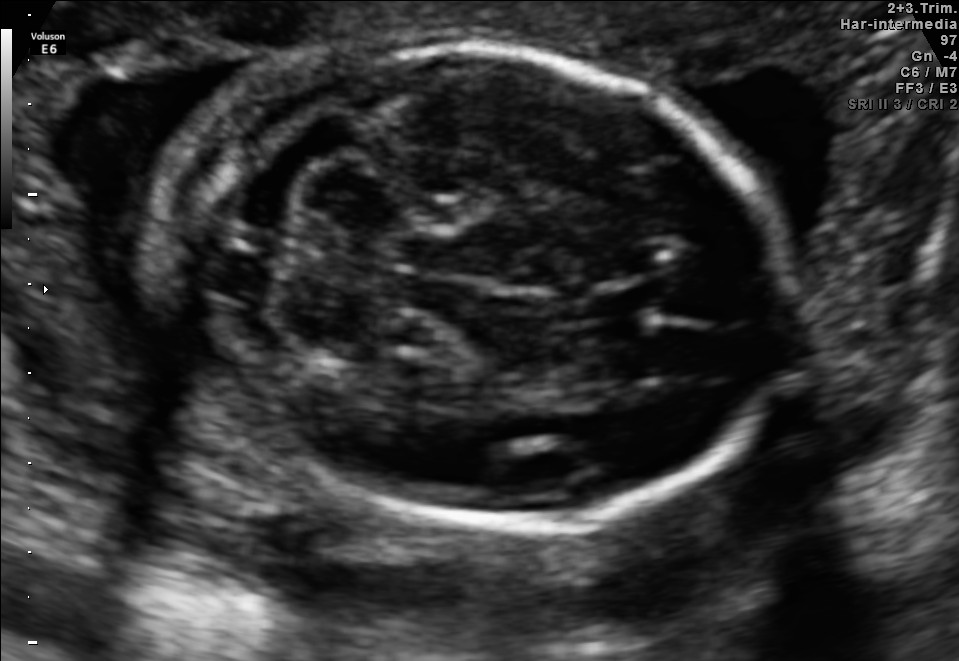
Fetal brain, trans-cerebellum plane. Where is the fetal head?

Head bounding box: [147,43,790,526]